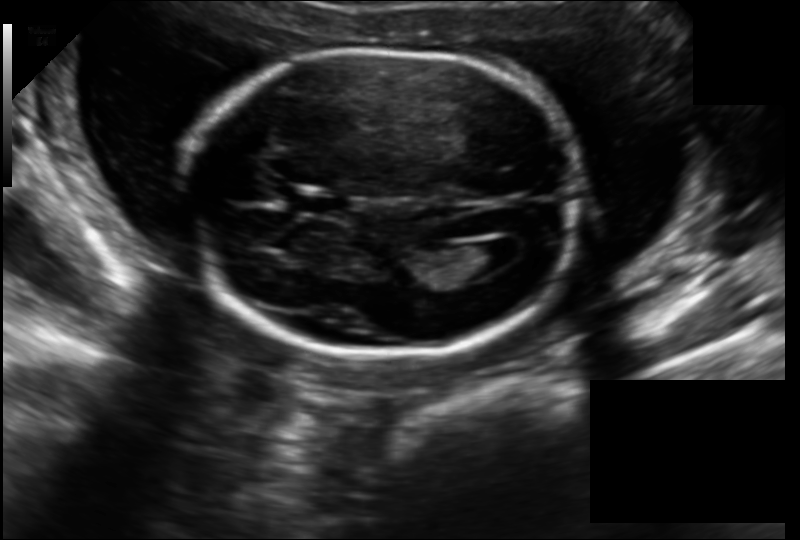
Fetal head ultrasound. Image width: 125.8 mm. Where is the fetal head?

Head bounding box: [182,47,581,359]